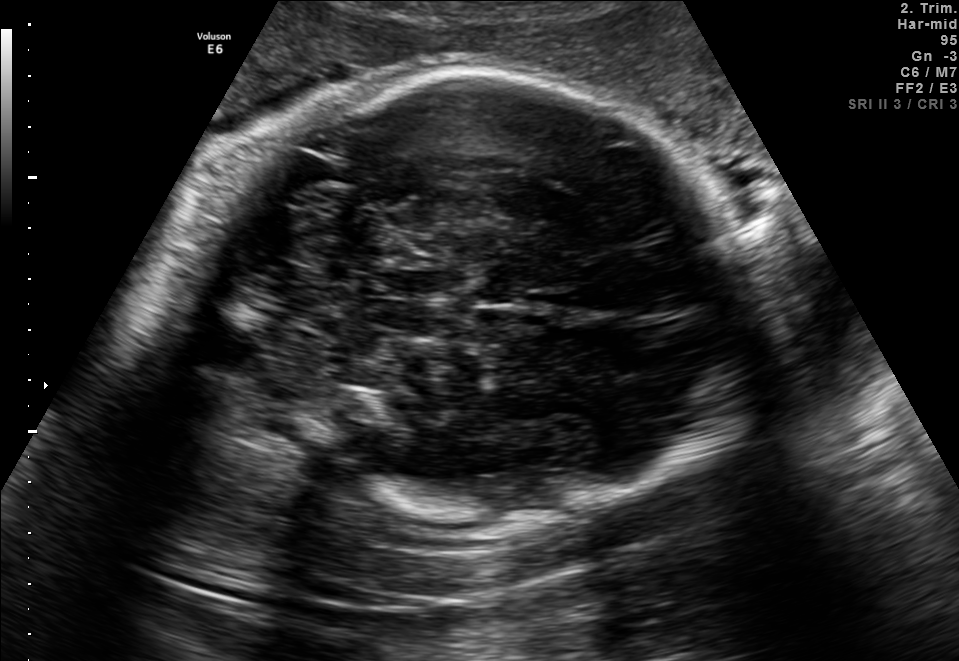
Fetal brain, trans-thalamic plane. Give [x1,y1,x2,y2] bounding boxes for each visible structure among: fetal head, CSP, LV.

Head: [218,67,755,528]